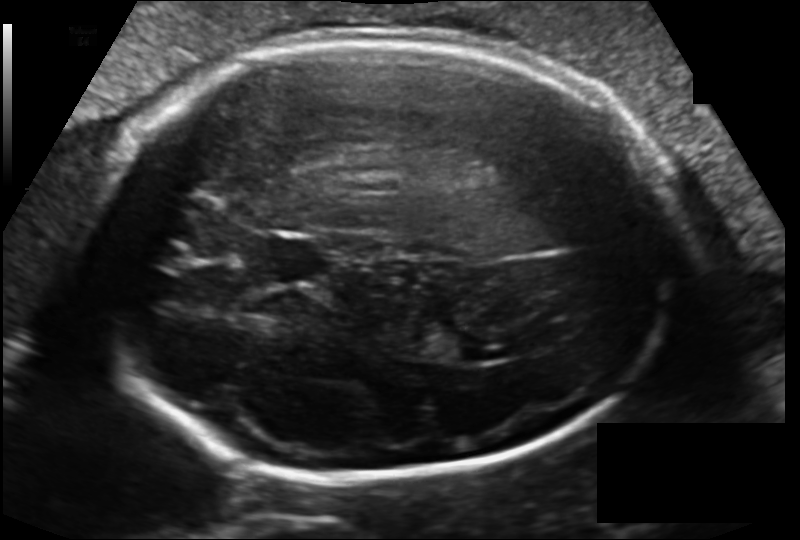
What is the fetal head circumference? Image width is 129.6 mm.

270.5 mm